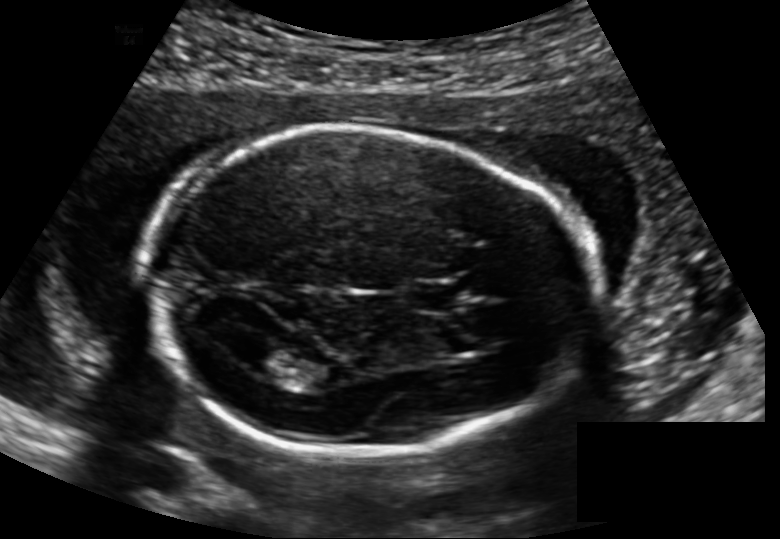
In this fetal head ultrasound, give bounding boxes for the head outline, cavum septum pellucidum (CSP), and lateral ventricle (LV), where visible. Image width: 115.4 mm.

Head: [143,126,583,456]
CSP: [411,280,460,313]
Lateral ventricle: [239,338,295,382]